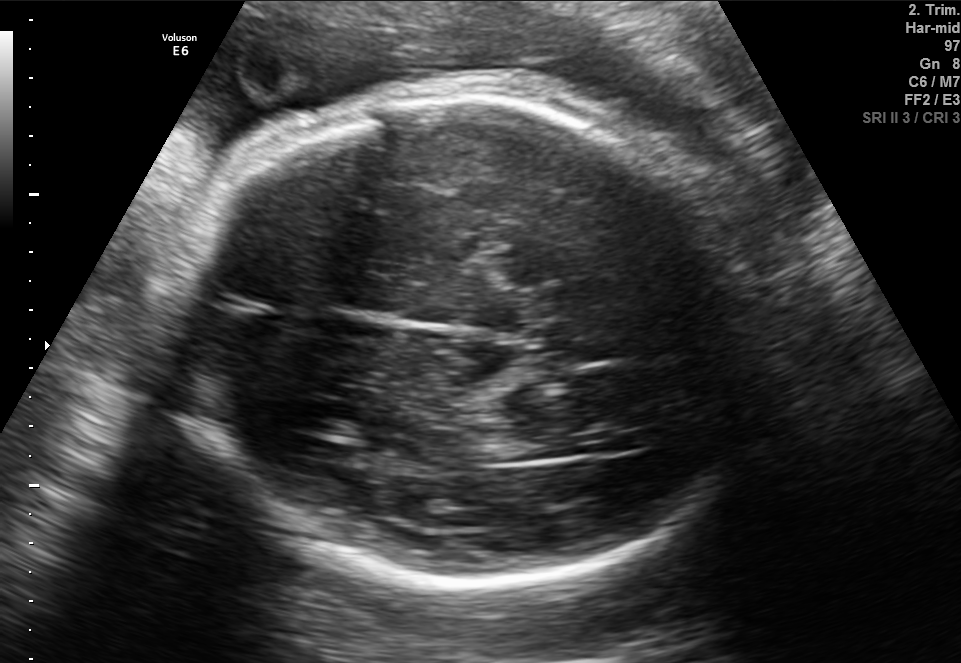
Fetal brain, trans-thalamic plane. Give [x1,y1,x2,y2] bounding boxes for each visible structure among: fetal head, CSP, LV.

Head: [191,103,766,588]